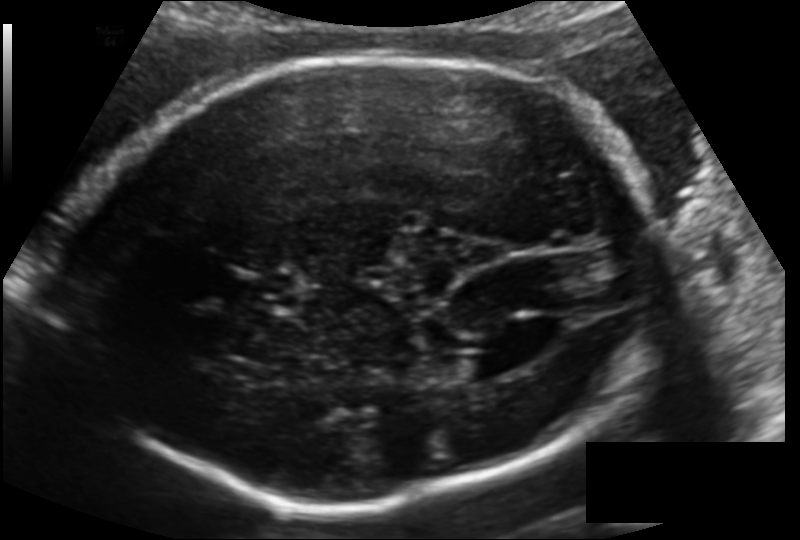
Estimate the fetal head circumference from this 2D ultrasound. Image width: 118.6 mm.

Head circumference: 247.8 mm.